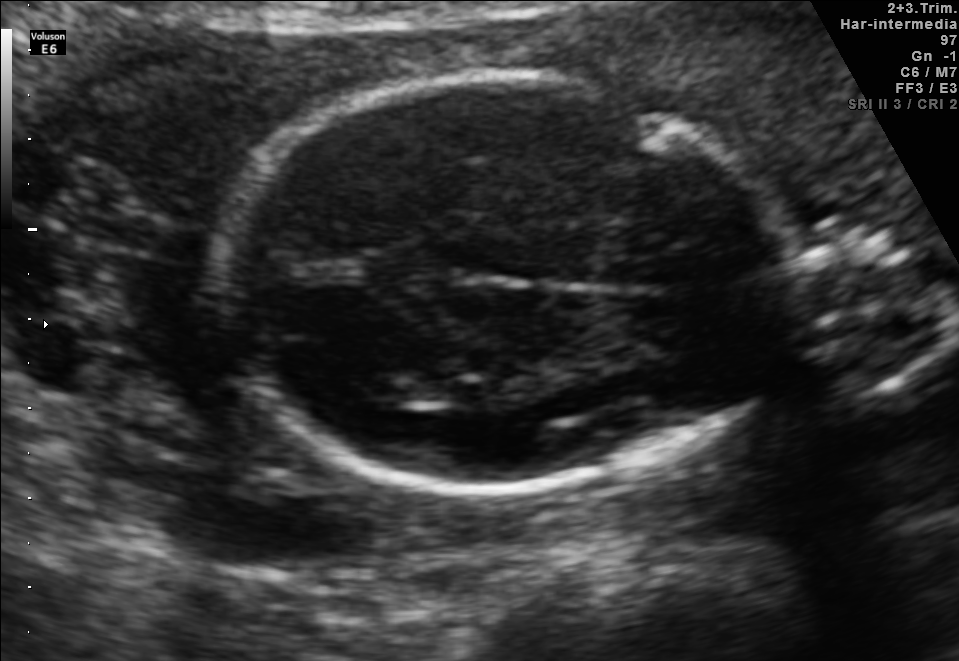
In this fetal brain, trans-thalamic plane, give the bounding box of the lateral ventricle.

[348,373,430,407]